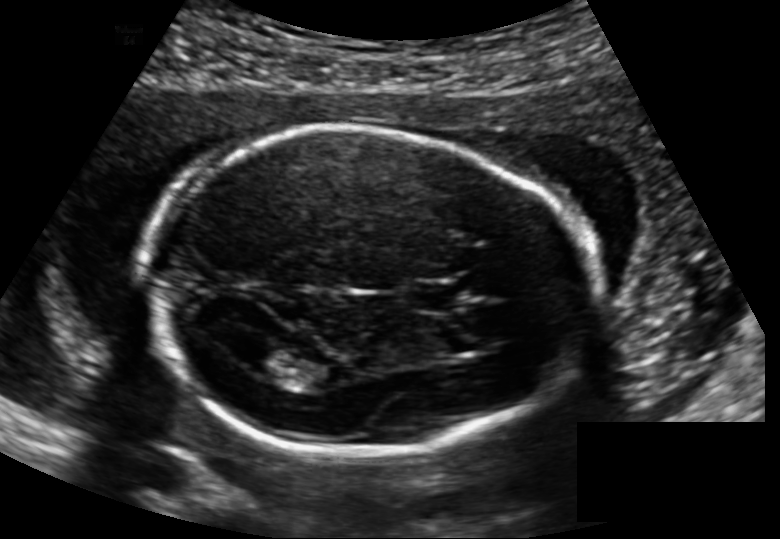
Fetal head ultrasound. Image width: 115.4 mm. Where is the fetal head?

Head bounding box: [143,126,583,456]